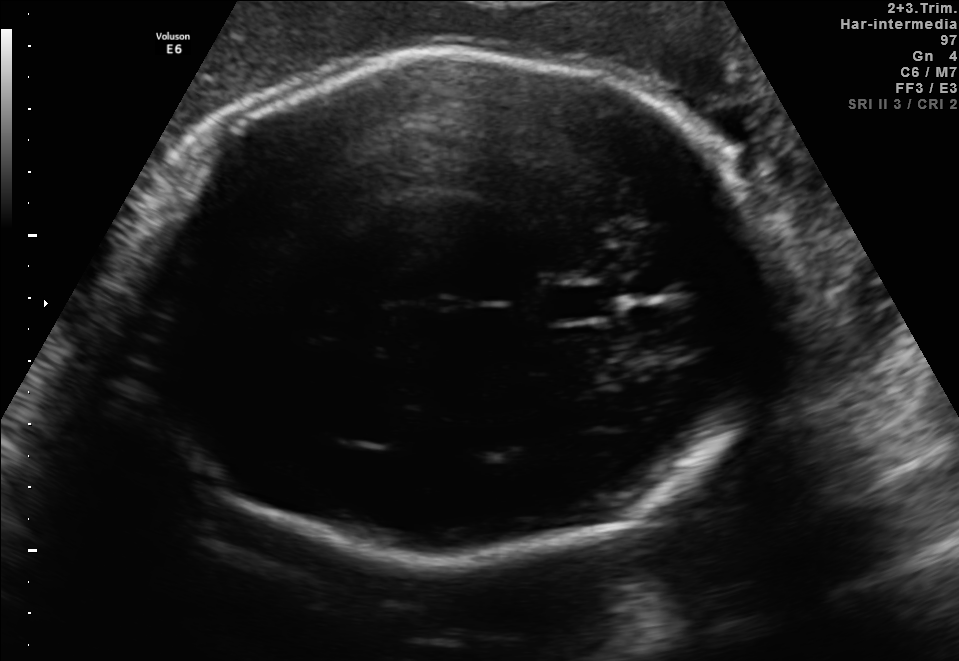
Fetal brain, trans-thalamic plane. Where is the cavum septum pellucidum?

CSP bounding box: [544,281,613,323]